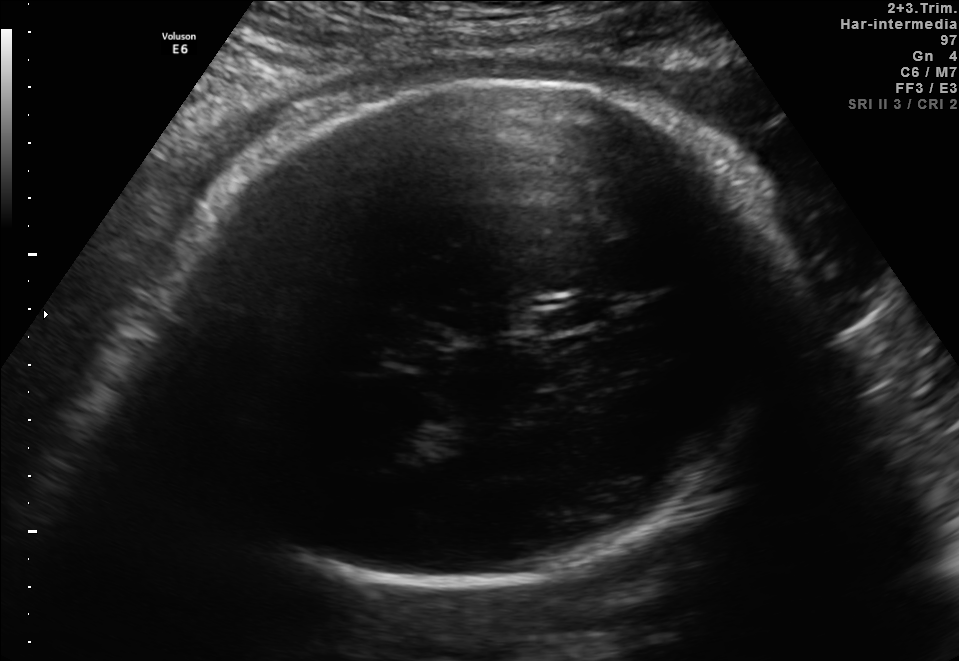
Fetal brain, trans-thalamic plane. Locate the fetal head.

Head: [162,80,797,583]